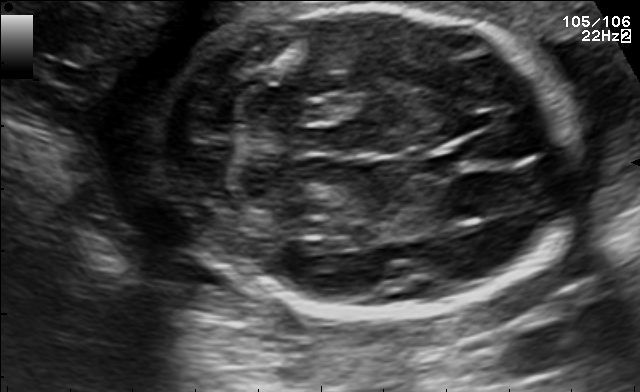
Fetal brain, trans-cerebellum plane. Locate the fetal head.

Head: [156,5,579,314]